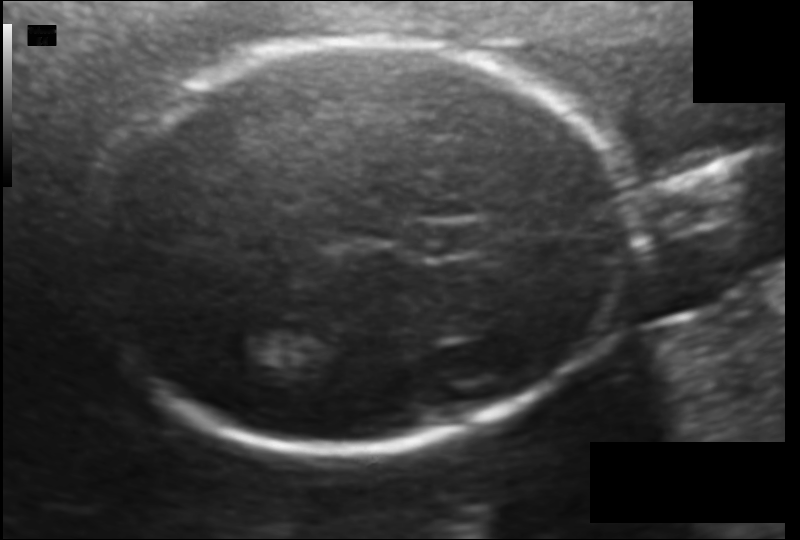
Fetal head ultrasound. Image width: 90.8 mm. Locate the cavum septum pellucidum.

CSP: [414,217,487,261]